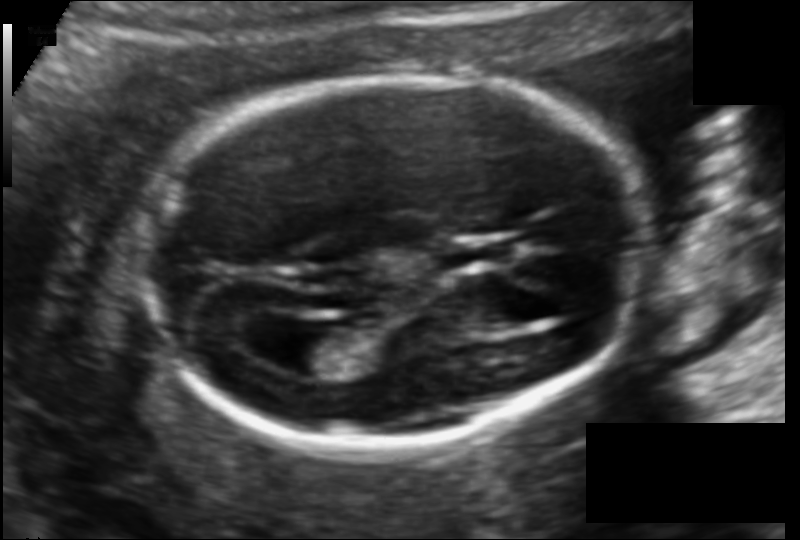
In this fetal head ultrasound, give the bounding box of the lateral ventricle. Image width: 91.5 mm.

[257,323,335,379]